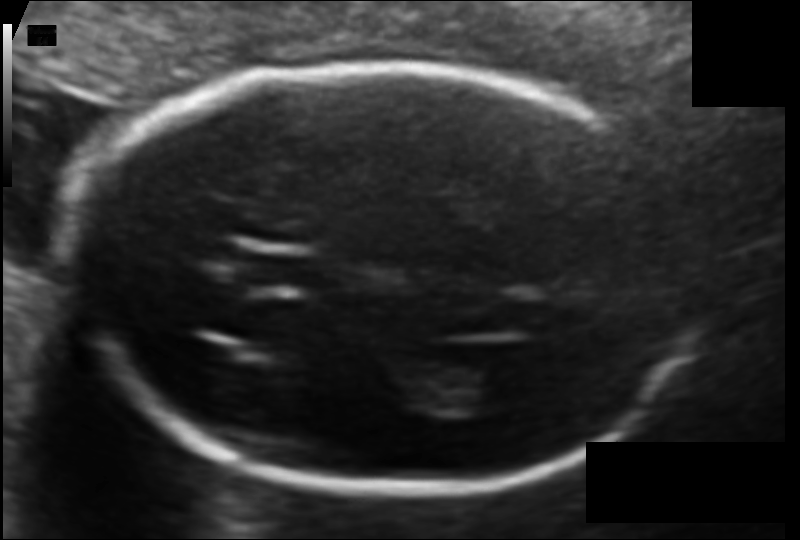
Fetal head ultrasound. Image width: 82.7 mm. Where is the cavum septum pellucidum?

CSP bounding box: [238,247,317,294]